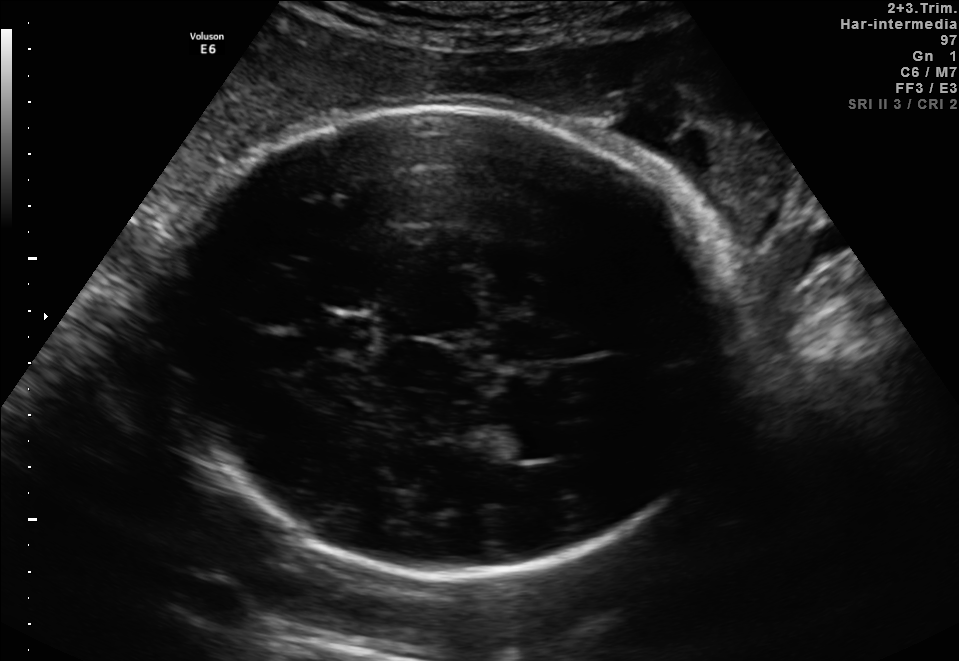
Fetal brain, trans-thalamic plane. Where is the lateral ventricle?

Lateral ventricle bounding box: [471,416,571,465]